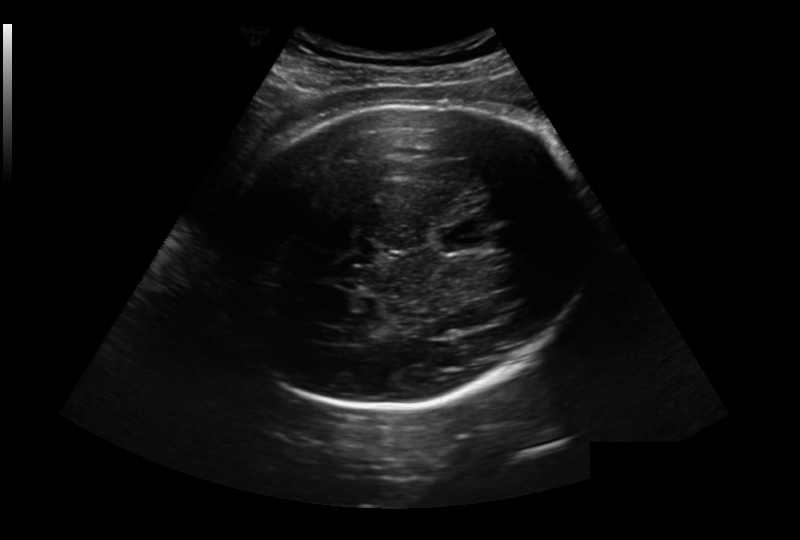
Fetal head ultrasound. Image width: 224.8 mm. Give [x1,y1,x2,y2] bounding boxes for each visible structure among: fetal head, CSP, LV.

Head: [215,107,591,410]
CSP: [435,220,494,255]
Lateral ventricle: [312,326,351,346]